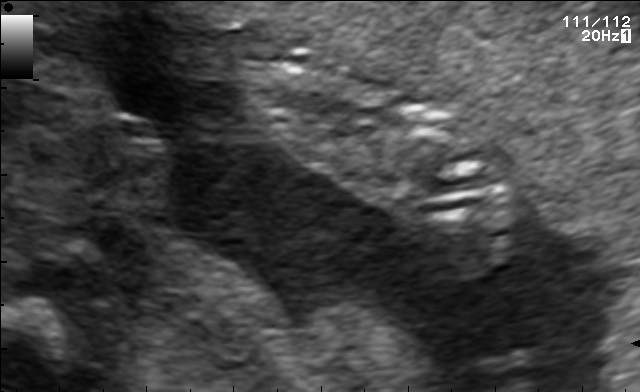
Which standard ultrasound plane is shown: fetal abdomen, fetal brain, fetal femur, fetal thorax, maternal cervix, or other? If it's fetal brain and one of the three standard brain planes (trans-thalamic, trans-cerebellum, trans-ventricular), name which.

Other